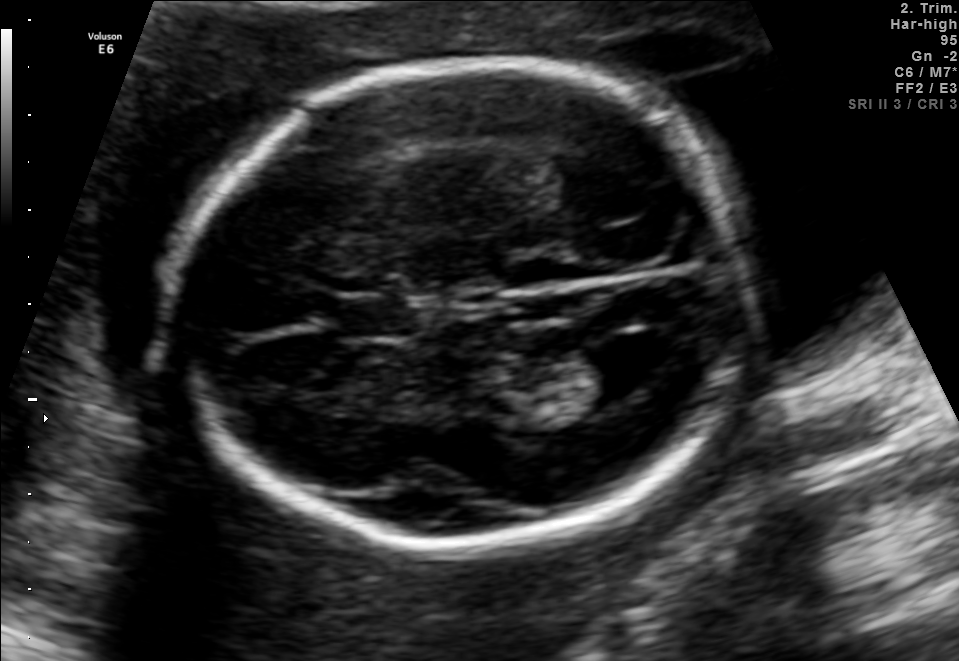
Fetal brain, trans-ventricular plane. Locate the lateral ventricle.

Lateral ventricle: [566,325,678,412]